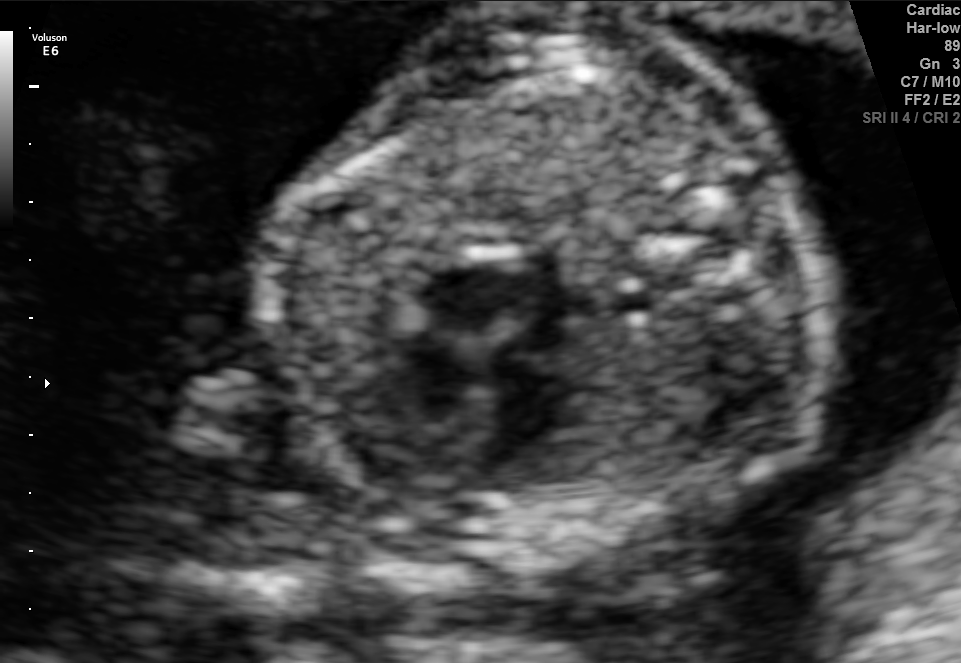
Classify this ultrasound image as one of these — fetal abdomen, fetal brain, fetal femur, fetal thorax, maternal cervix, or other. If it's fetal brain and one of the three standard brain planes (trans-thalamic, trans-cerebellum, trans-ventricular), name which.

Fetal thorax